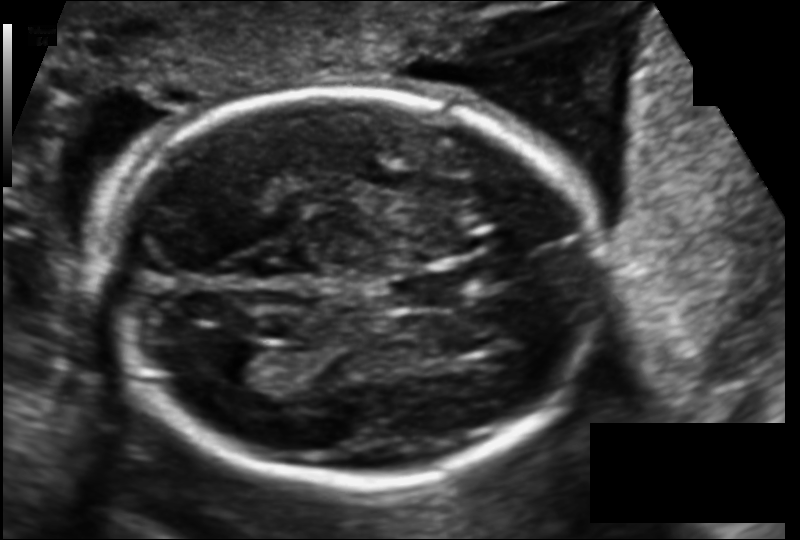
Fetal head ultrasound. Image width: 104.3 mm. Locate the fetal head.

Head: [108,87,604,485]